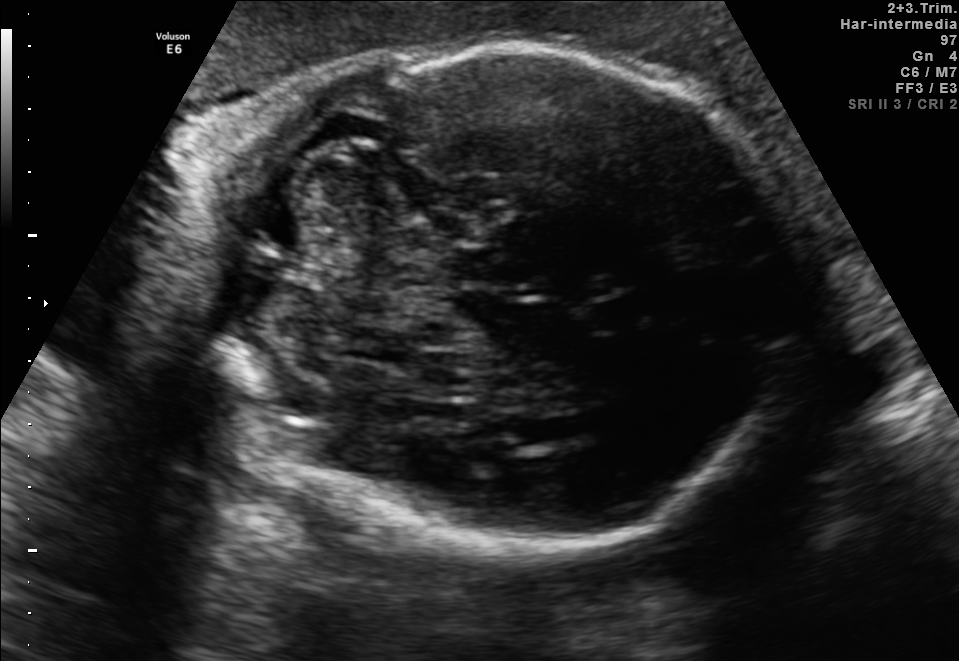
In this fetal brain, trans-cerebellum plane, give bounding boxes for the head outline, cavum septum pellucidum (CSP), and lateral ventricle (LV), where visible.

Head: [200,48,797,551]